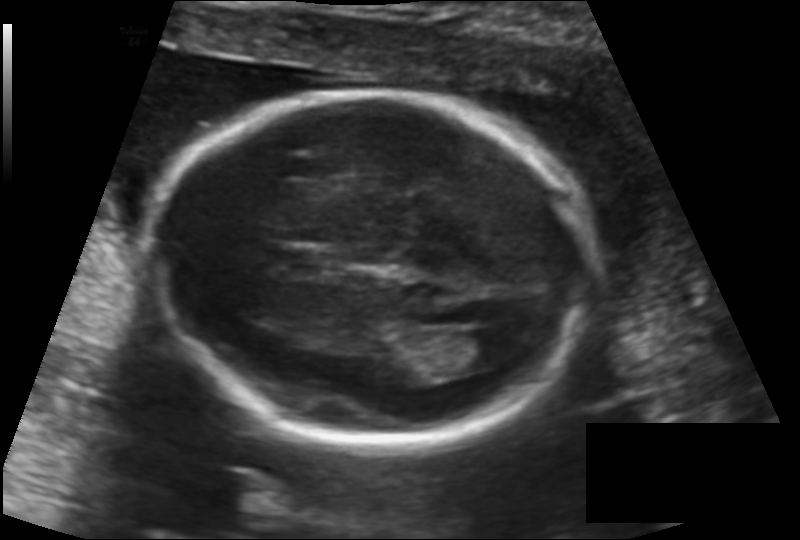
Fetal head ultrasound. Image width: 109.6 mm. Where is the lateral ventricle?

Lateral ventricle bounding box: [448,325,516,373]